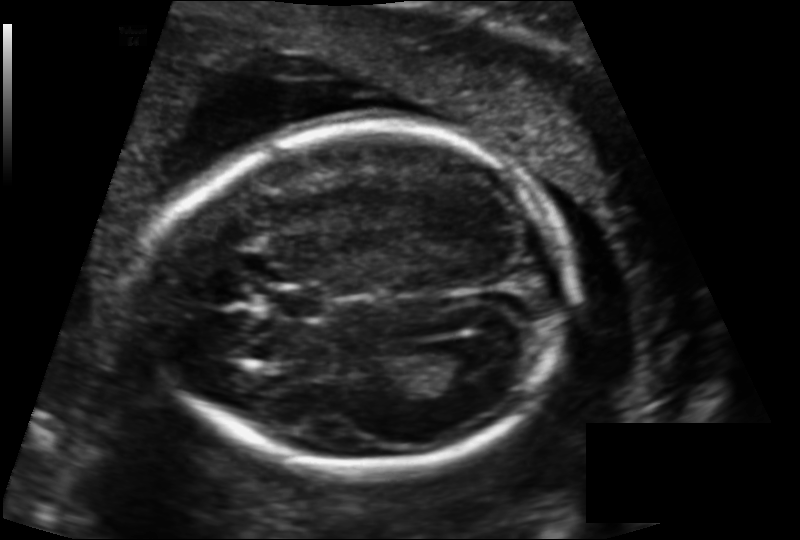
Fetal head ultrasound. Image width: 109.5 mm. Locate the cavum septum pellucidum.

CSP: [271,289,324,316]